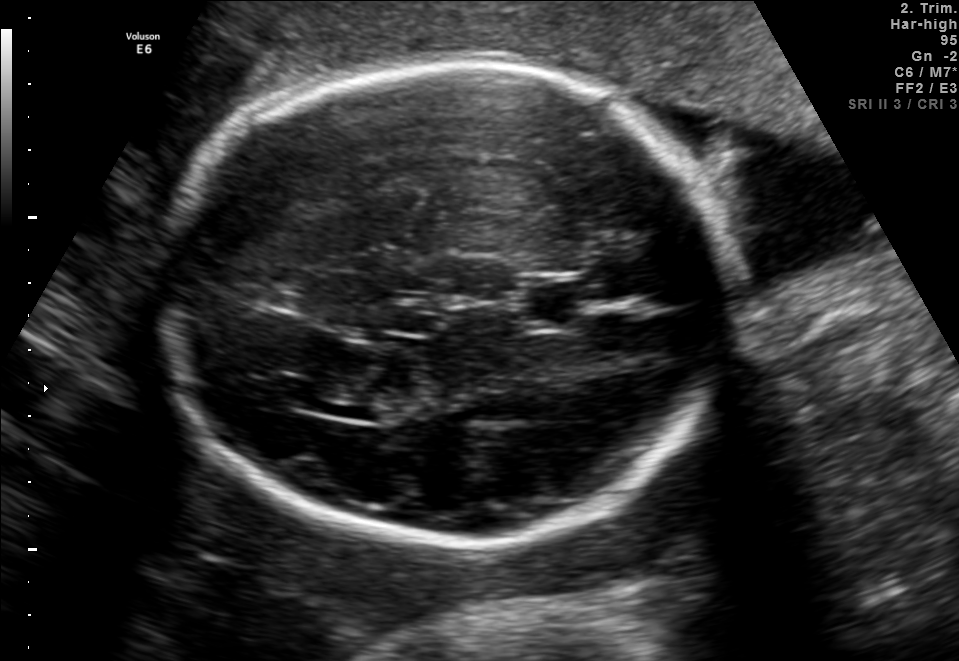
In this fetal brain, trans-thalamic plane, give the bounding box of the fetal head.

[161,58,726,545]